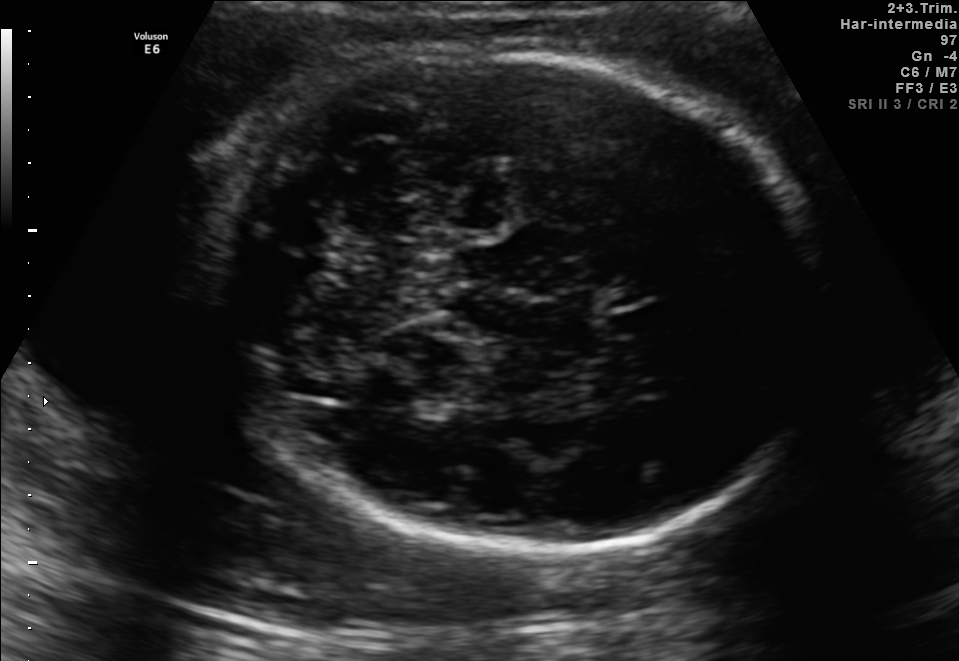
In this fetal brain, trans-cerebellum plane, give bounding boxes for the head outline, cavum septum pellucidum (CSP), and lateral ventricle (LV), where visible.

Head: [220,53,823,552]